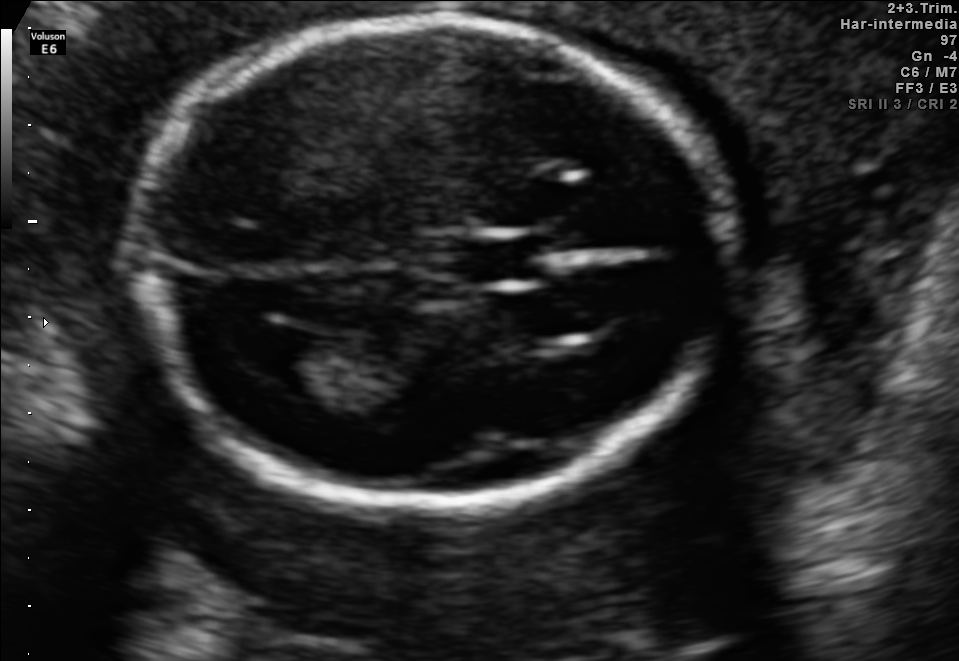
Fetal brain, trans-ventricular plane. Give [x1,y1,x2,y2] bounding boxes for each visible structure among: fetal head, CSP, LV.

Head: [120,13,741,512]
CSP: [442,239,561,282]
Lateral ventricle: [225,312,330,390]